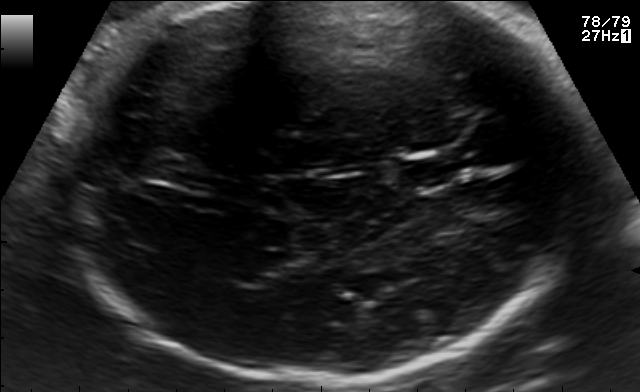
Fetal brain, trans-thalamic plane. Locate the fetal head.

Head: [57,2,607,384]